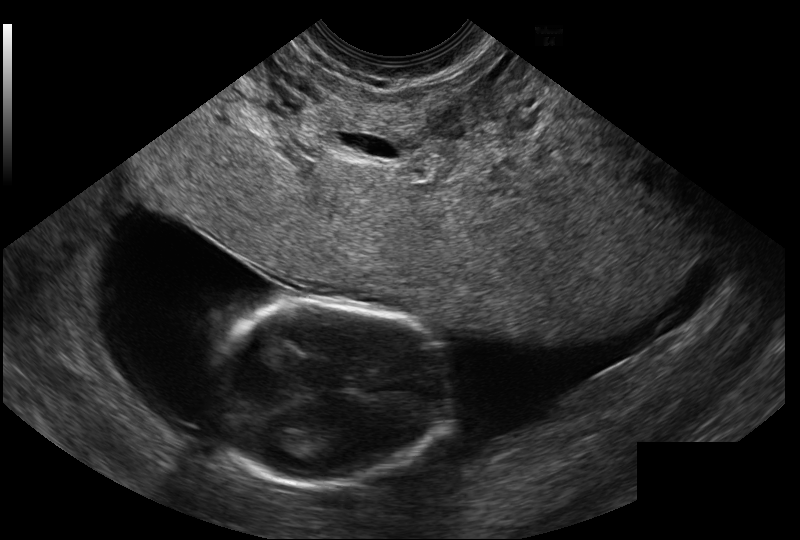
From this fetal ultrasound, estimate the head circumference (image width 91.4 mm).

Head circumference: 80.3 mm.